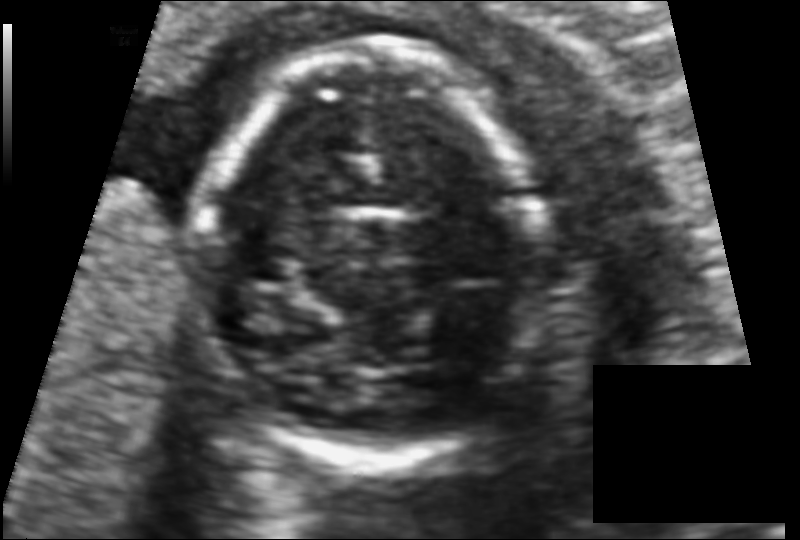
Fetal head ultrasound. Image width: 74.5 mm. Where is the fetal head?

Head bounding box: [205,42,541,457]